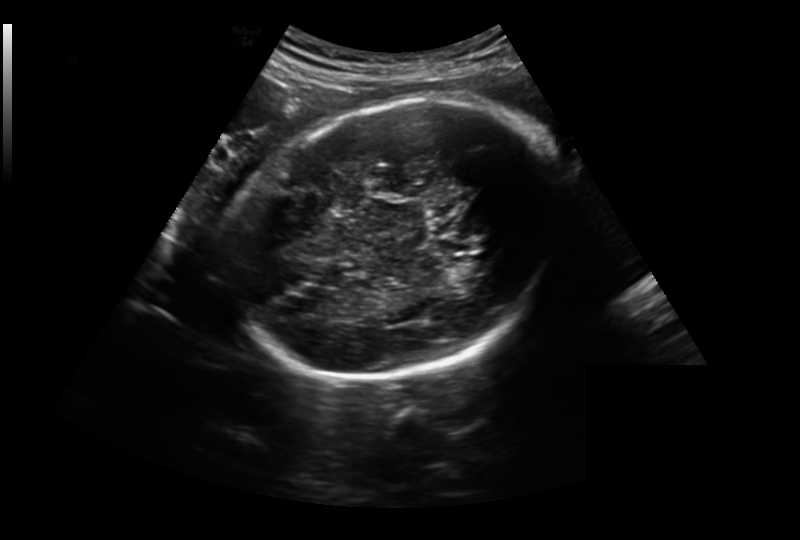
Fetal head ultrasound. Image width: 206.9 mm. Locate the fetal head.

Head: [234,100,564,377]